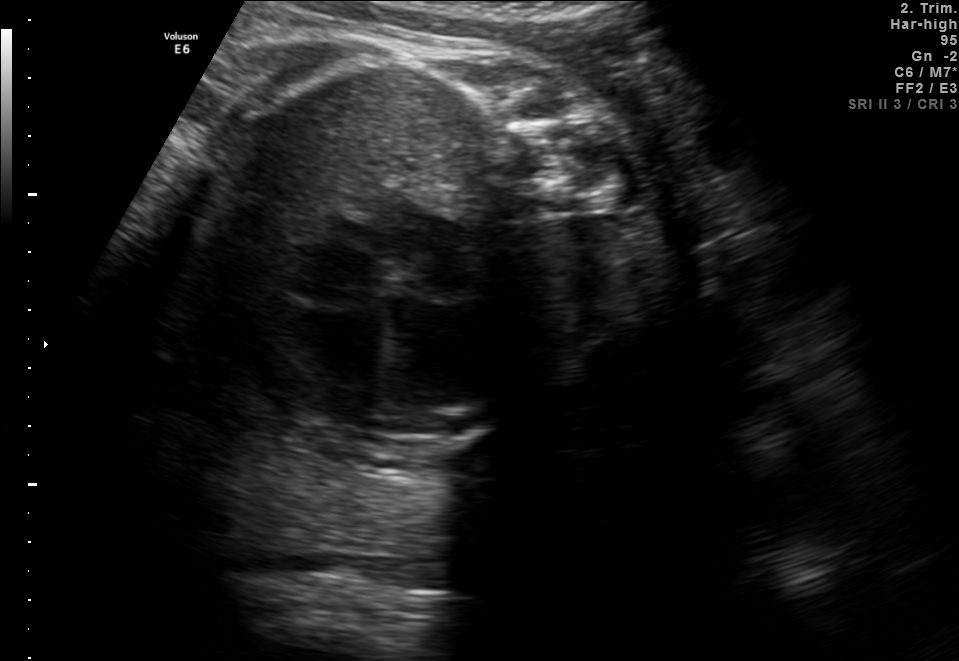
Which standard ultrasound plane is shown: fetal abdomen, fetal brain, fetal femur, fetal thorax, maternal cervix, or other? If it's fetal brain and one of the three standard brain planes (trans-thalamic, trans-cerebellum, trans-ventricular), name which.

Fetal thorax